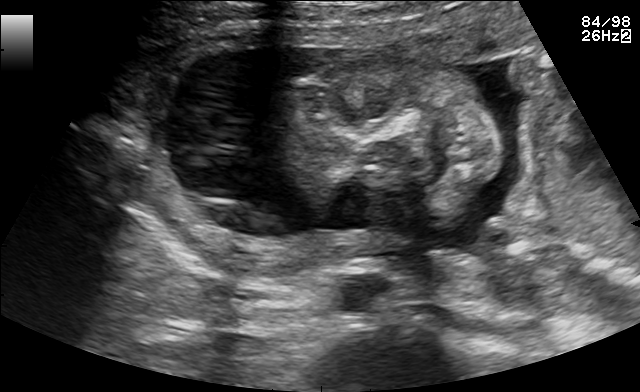
Identify the standard plane in this ultrasound image: fetal abdomen, fetal brain, fetal femur, fetal thorax, maternal cervix, or other. If it's fetal brain and one of the three standard brain planes (trans-thalamic, trans-cerebellum, trans-ventricular), name which.

Other